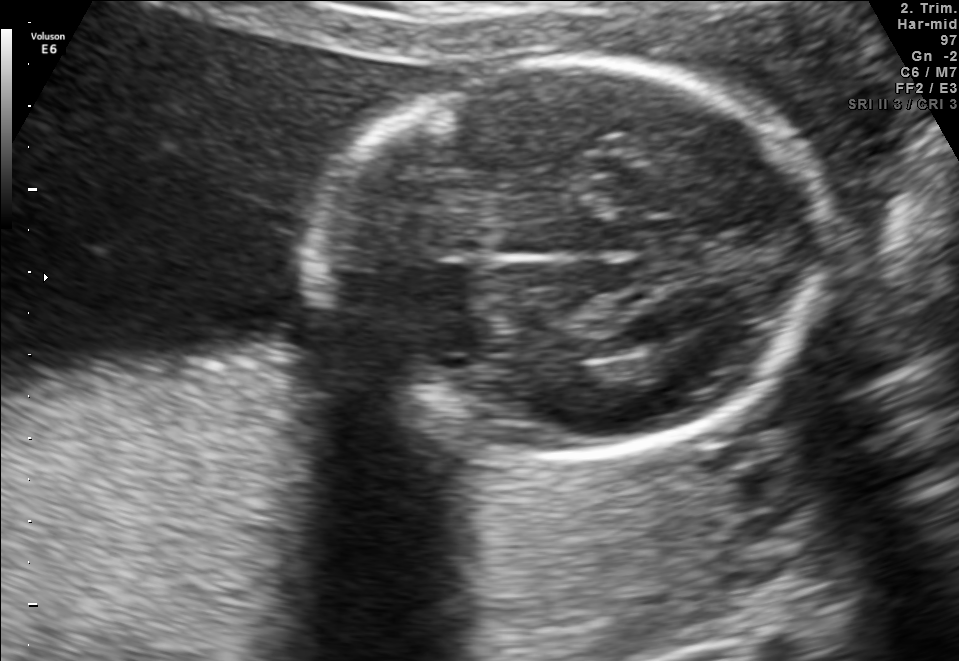
In this fetal brain, trans-thalamic plane, give the bounding box of the fetal head.

[302,59,843,460]